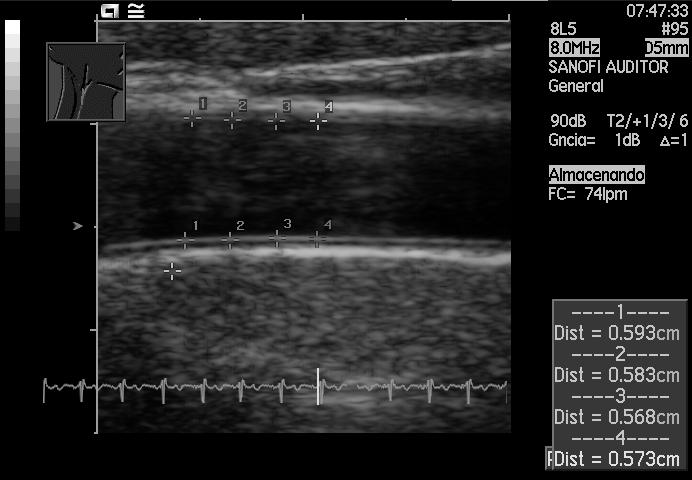
Which standard ultrasound plane is shown: fetal abdomen, fetal brain, fetal femur, fetal thorax, maternal cervix, or other? If it's fetal brain and one of the three standard brain planes (trans-thalamic, trans-cerebellum, trans-ventricular), name which.

Other